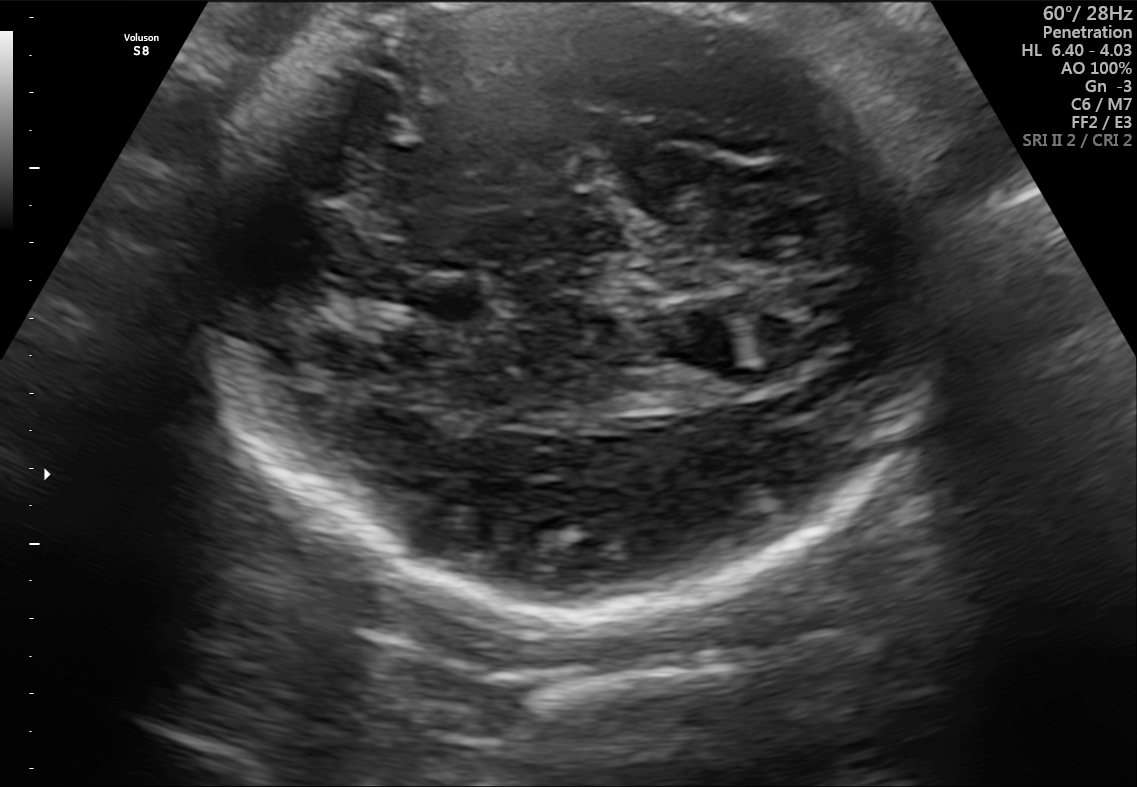
Fetal brain, trans-thalamic plane. Locate the cavum septum pellucidum.

CSP: [408,276,487,316]